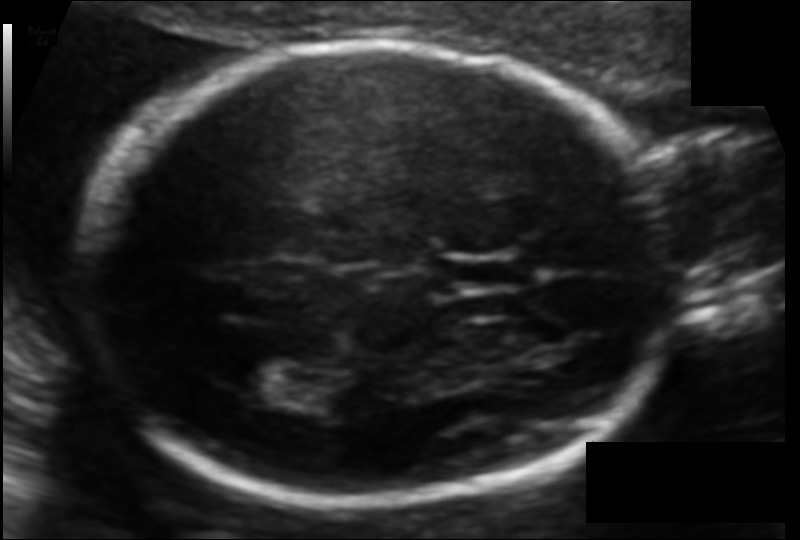
Fetal head ultrasound. Image width: 83.2 mm. Where is the fetal head?

Head bounding box: [82,42,685,502]